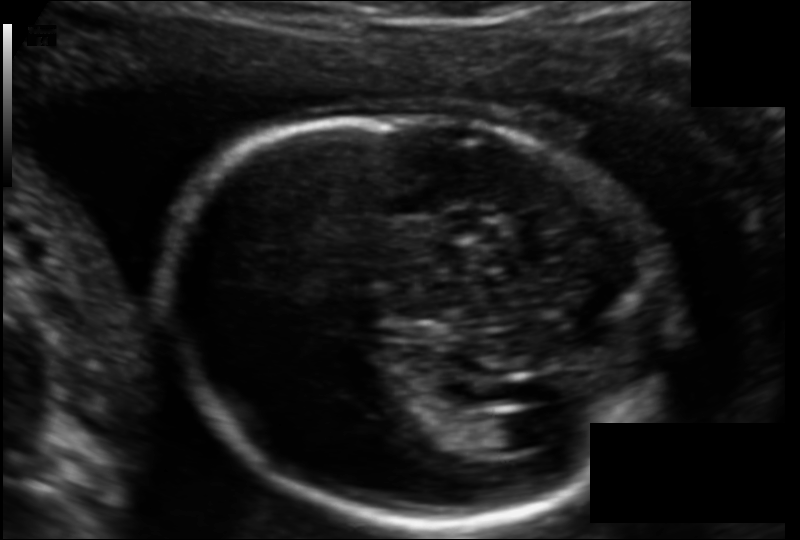
Fetal head ultrasound. Image width: 98.5 mm. Where is the lateral ventricle?

Lateral ventricle bounding box: [472,413,540,454]